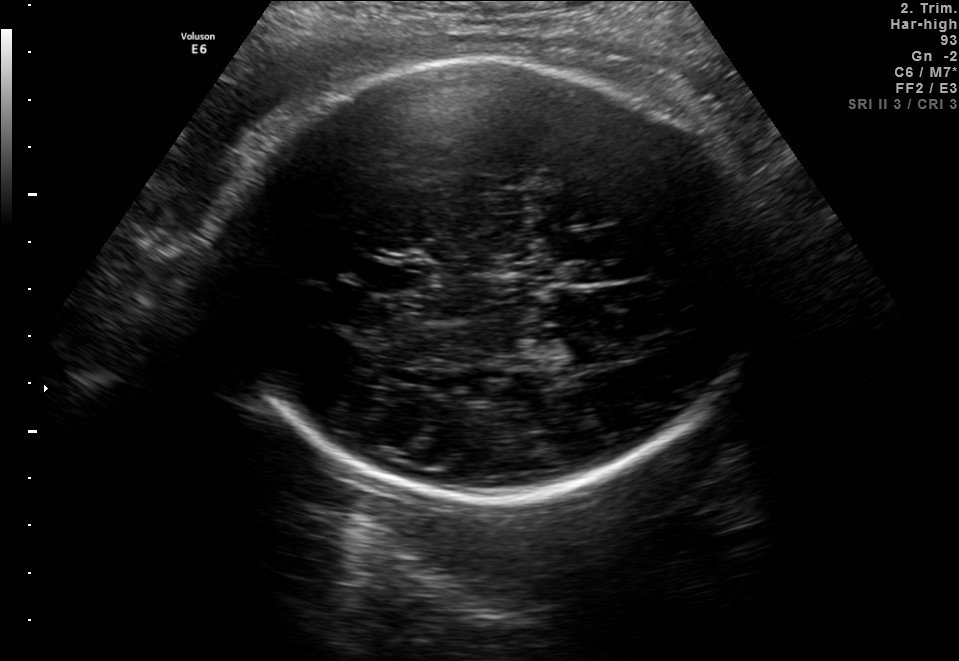
In this fetal brain, trans-thalamic plane, give the bounding box of the cavum septum pellucidum.

[355,259,409,295]